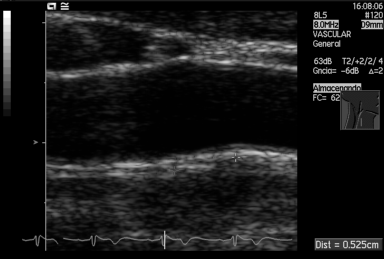
Which standard ultrasound plane is shown: fetal abdomen, fetal brain, fetal femur, fetal thorax, maternal cervix, or other? If it's fetal brain and one of the three standard brain planes (trans-thalamic, trans-cerebellum, trans-ventricular), name which.

Other